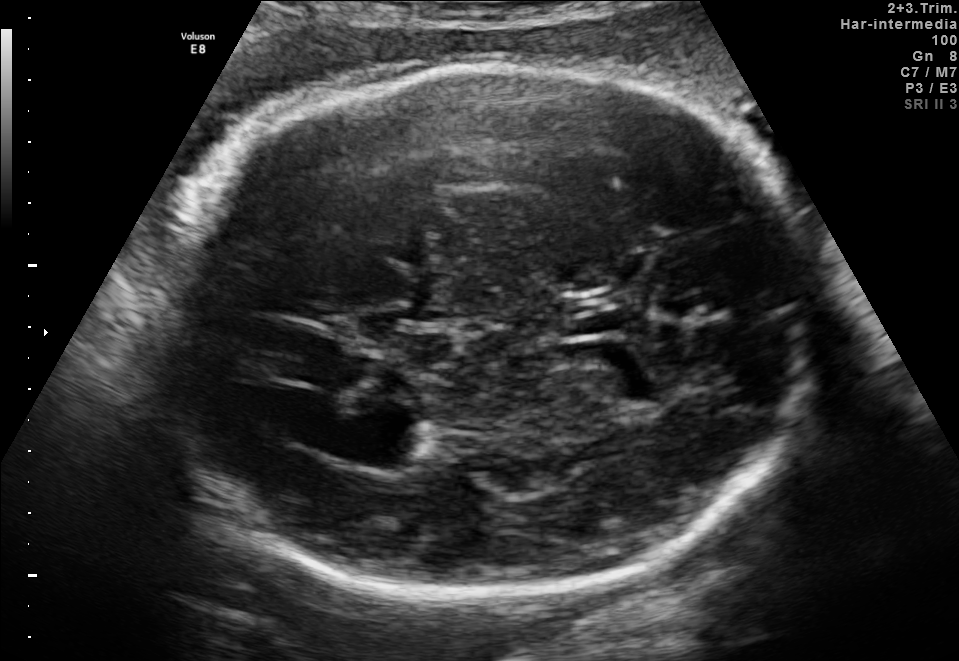
Fetal brain, trans-thalamic plane. Locate the fetal head and, if visible, the cavum septum pellucidum (CSP) and lateral ventricle (LV). Give bounding boxes as [x1,y1,x2,y2].

Head: [144,64,815,595]
Lateral ventricle: [361,417,434,466]